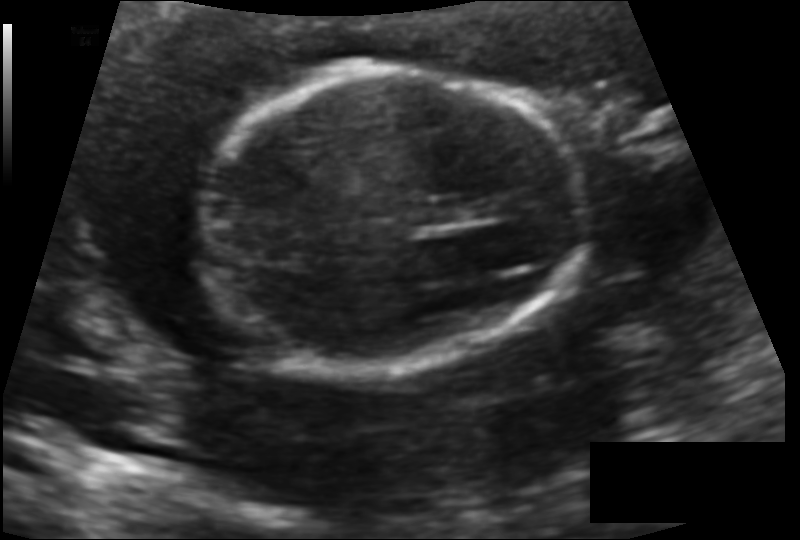
Fetal head ultrasound. Image width: 90.0 mm. Give [x1,y1,x2,y2] bounding boxes for each visible structure among: fetal head, CSP, LV.

Head: [207,71,580,364]